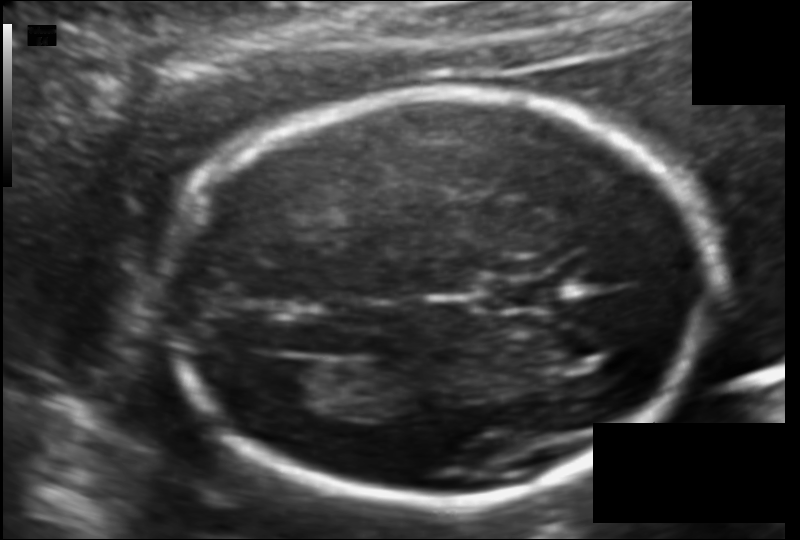
Fetal head ultrasound. Image width: 88.5 mm. Where is the lateral ventricle?

Lateral ventricle bounding box: [248,354,335,406]